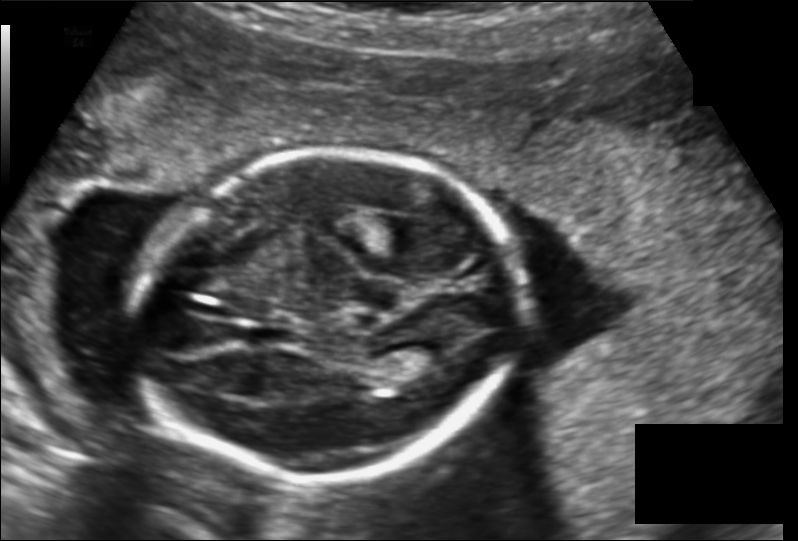
Fetal head ultrasound. Image width: 118.8 mm. Locate the fetal head.

Head: [134,151,524,480]